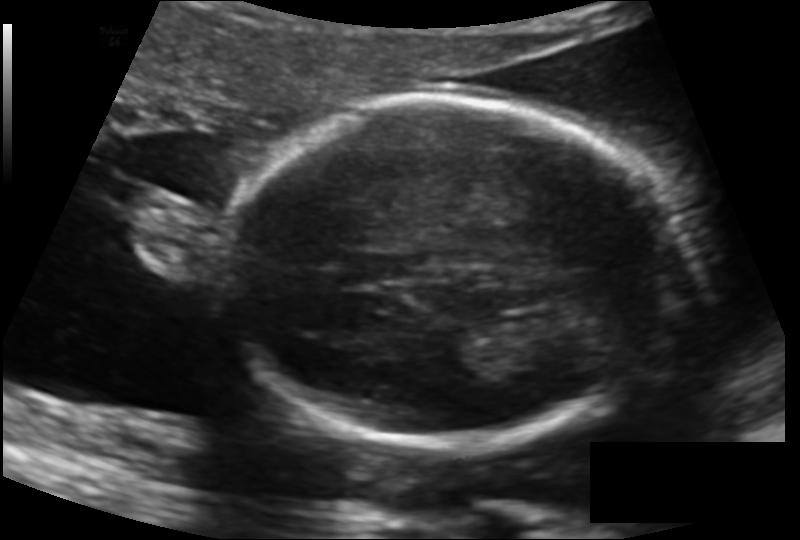
Fetal head ultrasound. Image width: 111.0 mm. Give [x1,y1,x2,y2] bounding boxes for each visible structure among: fetal head, CSP, LV.

Head: [228,95,679,449]